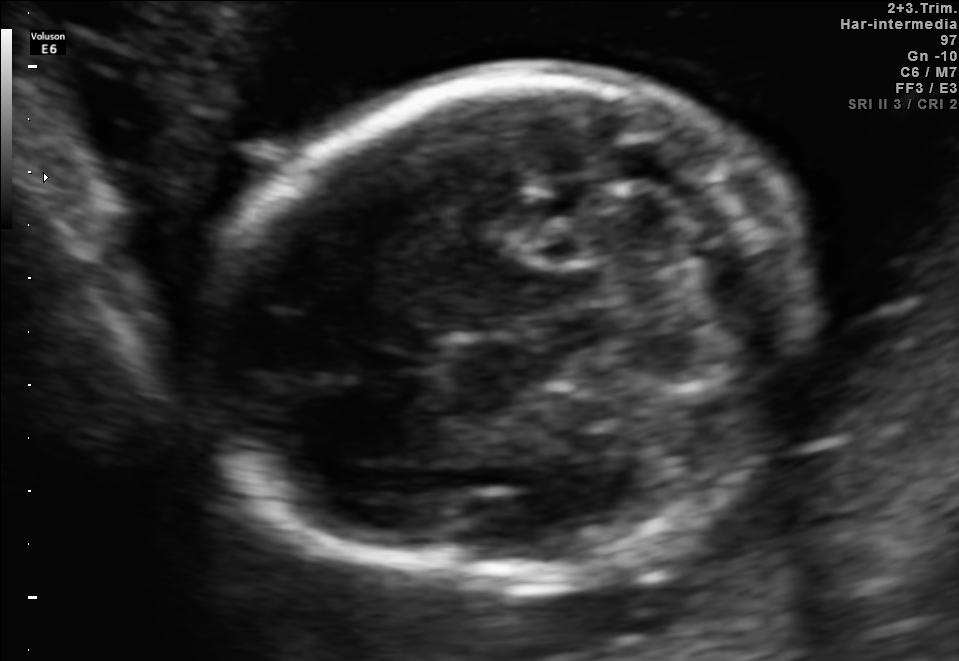
Fetal brain, trans-cerebellum plane. Where is the fetal head?

Head bounding box: [206,71,805,578]